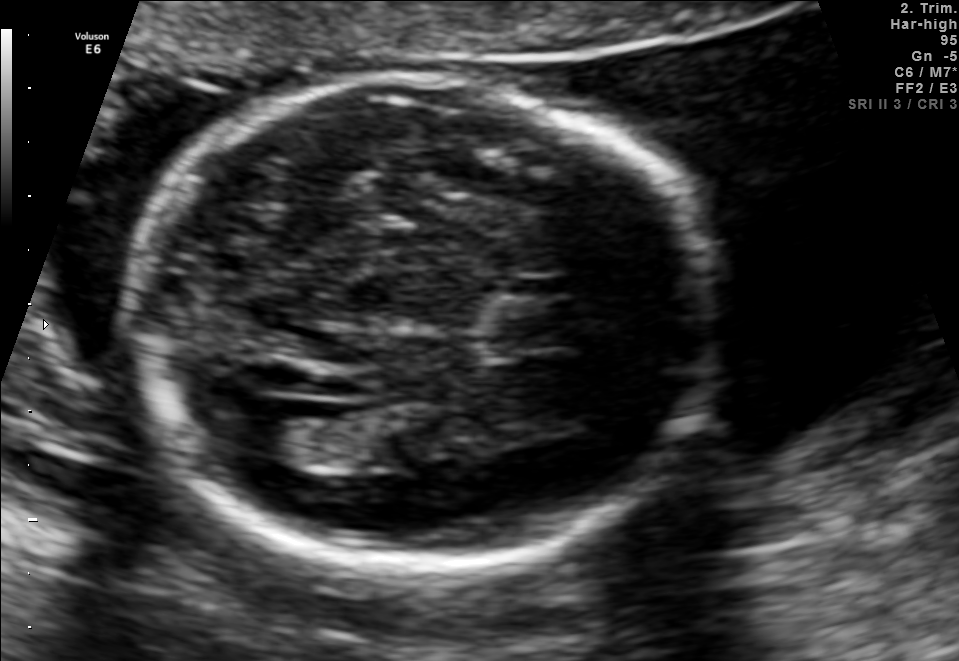
Fetal brain, trans-ventricular plane. Where is the cavum septum pellucidum?

CSP bounding box: [470,297,583,352]